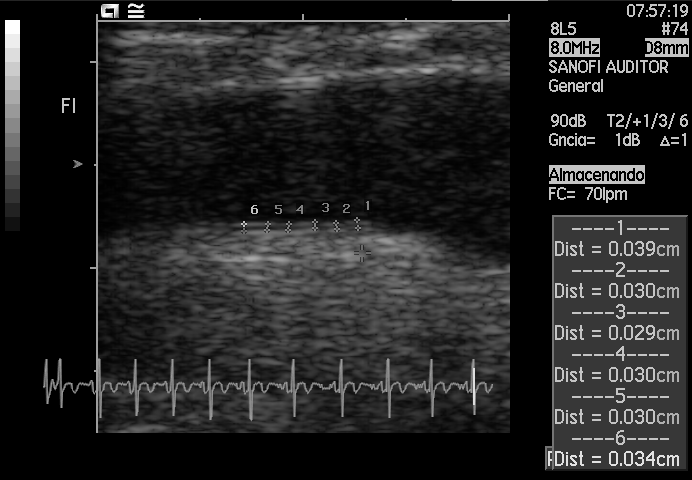
Identify the standard plane in this ultrasound image: fetal abdomen, fetal brain, fetal femur, fetal thorax, maternal cervix, or other. If it's fetal brain and one of the three standard brain planes (trans-thalamic, trans-cerebellum, trans-ventricular), name which.

Other